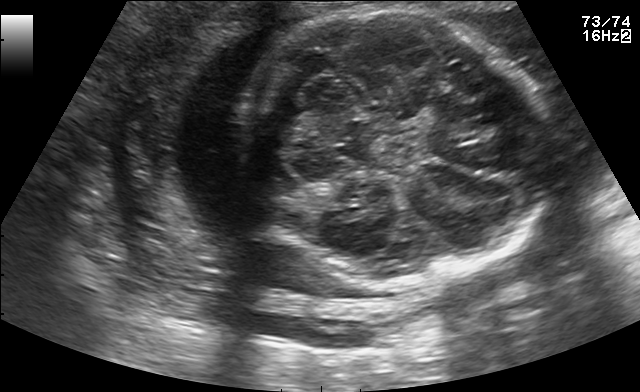
Fetal brain, trans-thalamic plane. Locate the fetal head and, if visible, the cavum septum pellucidum (CSP) and lateral ventricle (LV). Give bounding boxes as [x1,y1,x2,y2].

Head: [230,7,552,283]